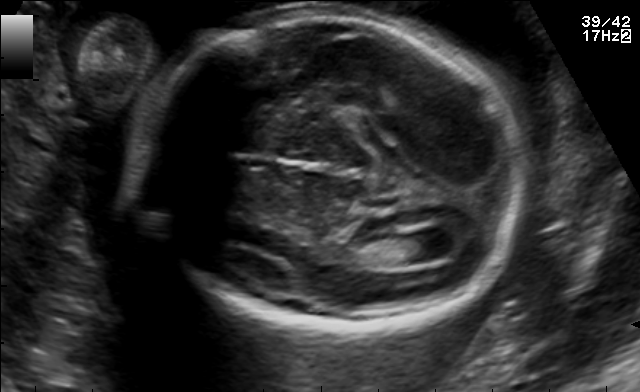
Fetal brain, trans-ventricular plane. Locate the fetal head and, if visible, the cavum septum pellucidum (CSP) and lateral ventricle (LV). Give bounding boxes as [x1,y1,x2,y2].

Head: [128,3,537,334]
Lateral ventricle: [402,230,460,265]